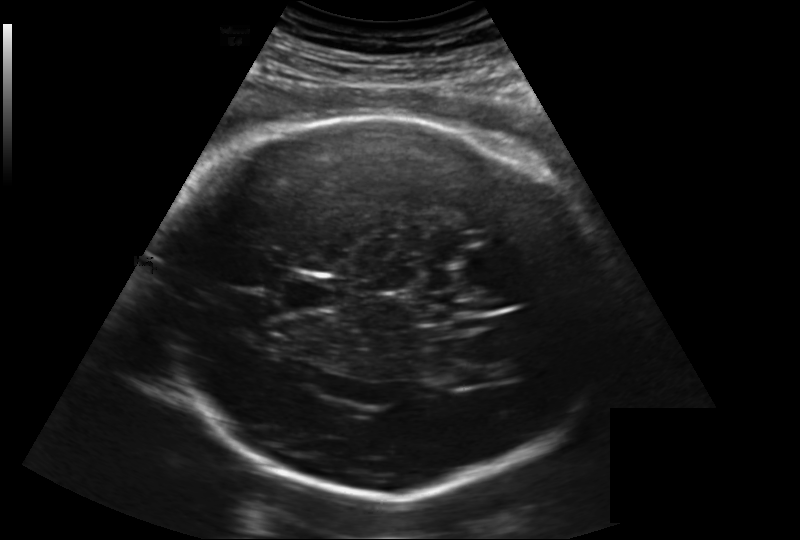
Fetal head ultrasound. Image width: 175.3 mm. Locate the lateral ventricle.

Lateral ventricle: [439,347,500,390]